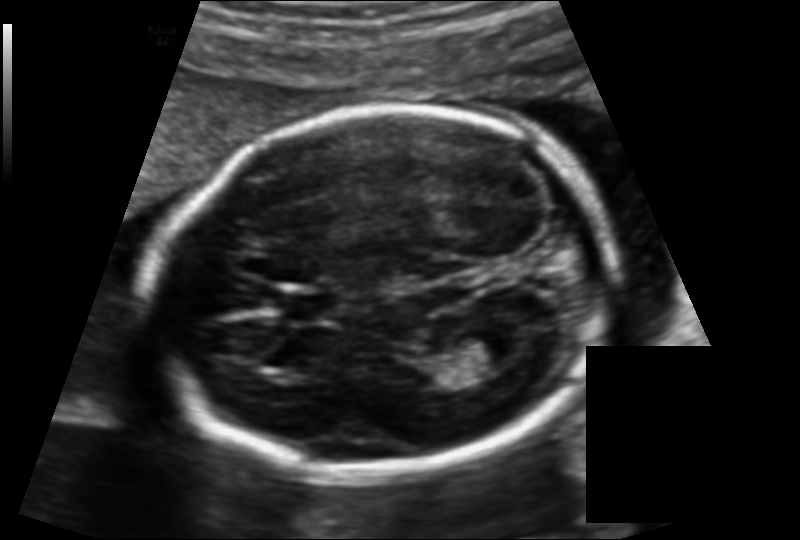
Estimate the fetal head circumference from this 2D ultrasound.

Head circumference: 175.3 mm (image width 104.7 mm).